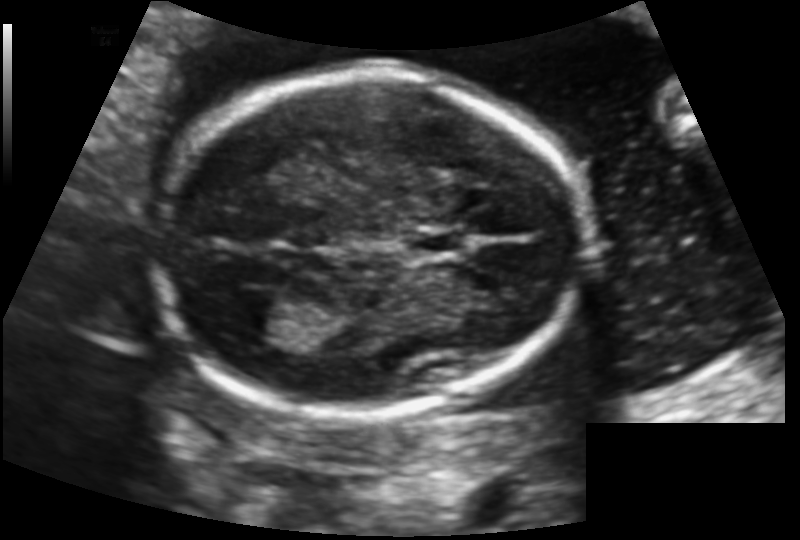
Fetal head ultrasound. Image width: 103.6 mm. Where is the lateral ventricle?

Lateral ventricle bounding box: [232,294,301,341]